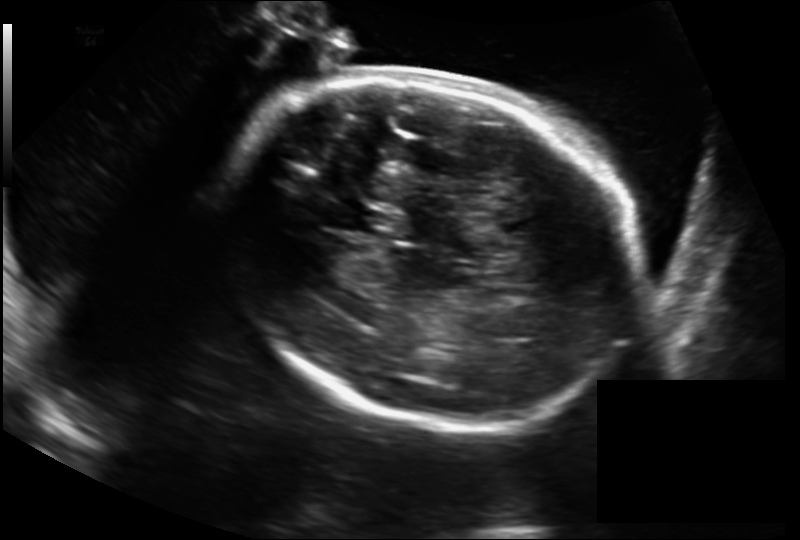
In this fetal head ultrasound, give bounding boxes for the head outline, cavum septum pellucidum (CSP), and lateral ventricle (LV), where visible. Image width: 169.0 mm.

Head: [216,78,639,423]